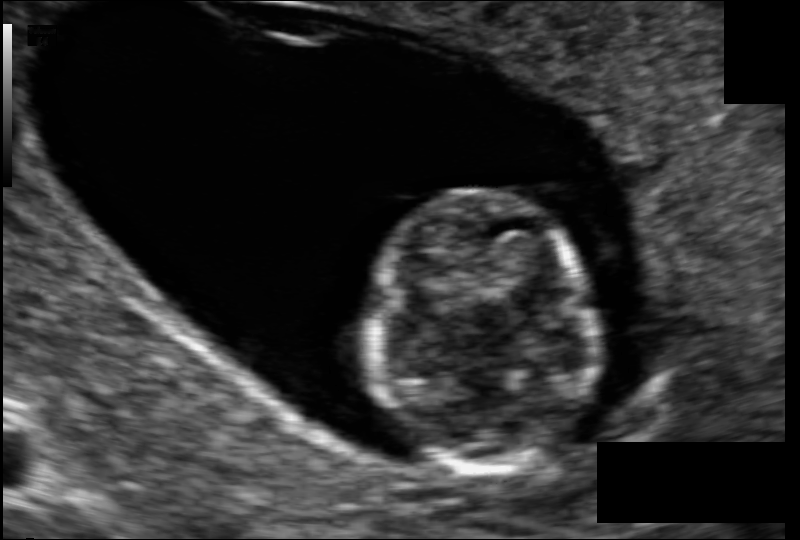
Fetal head ultrasound. Image width: 73.7 mm. Locate the fetal head.

Head: [370,192,591,469]